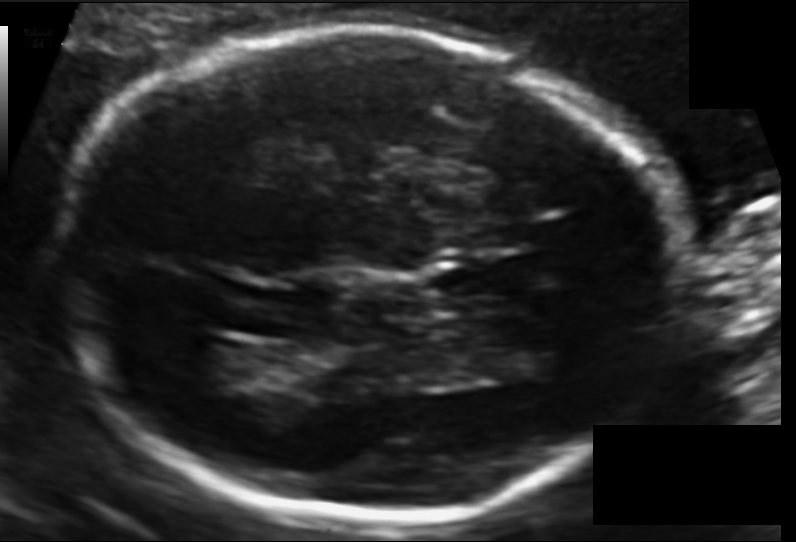
Estimate the fetal head circumference from this 2D ultrasound. Image width: 95.4 mm.

Head circumference: 213.6 mm.